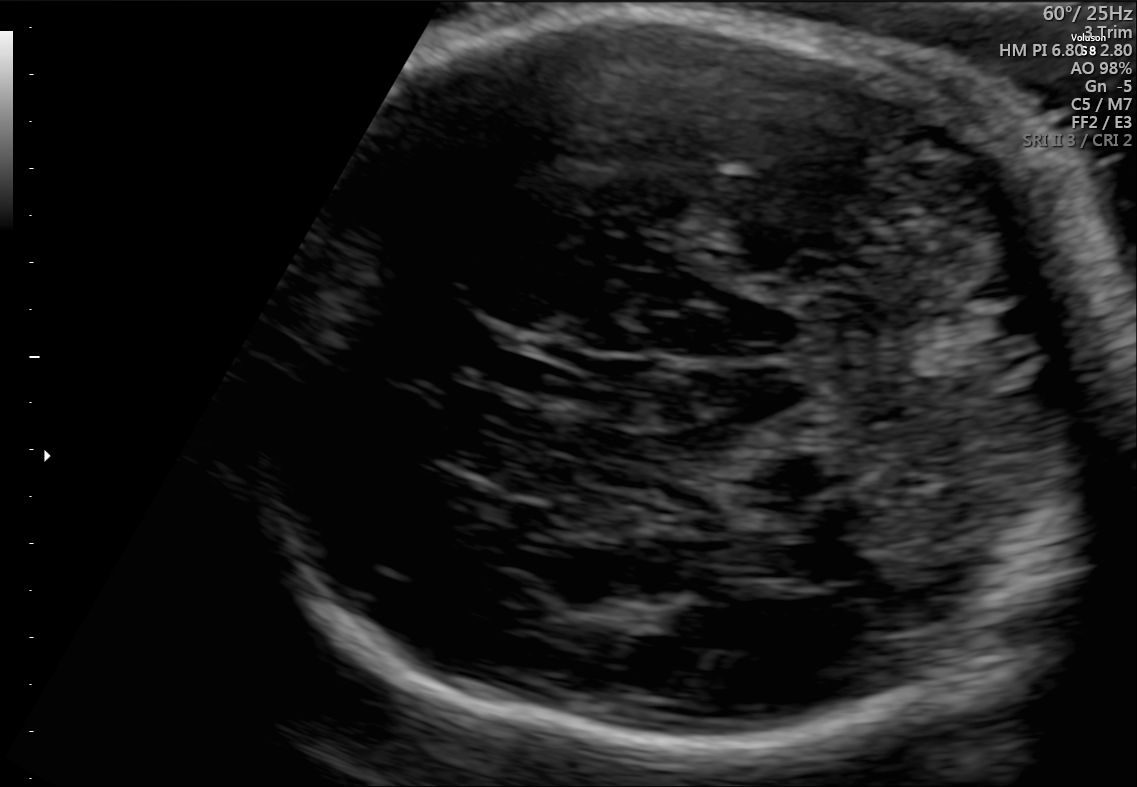
Fetal brain, trans-cerebellum plane. Where is the fetal head?

Head bounding box: [286,14,1105,758]